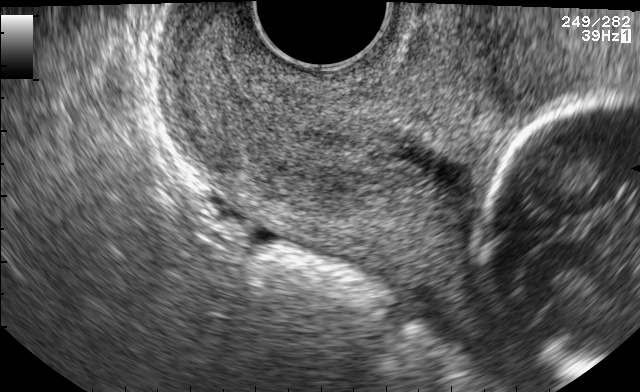
Classify this ultrasound image as one of these — fetal abdomen, fetal brain, fetal femur, fetal thorax, maternal cervix, or other. If it's fetal brain and one of the three standard brain planes (trans-thalamic, trans-cerebellum, trans-ventricular), name which.

Maternal cervix